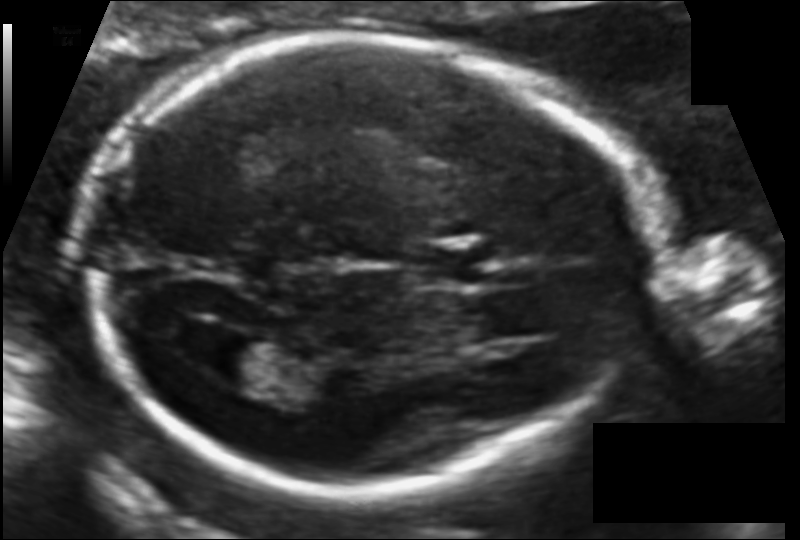
Fetal head ultrasound. Image width: 87.0 mm. Where is the fetal head?

Head bounding box: [87,37,643,493]